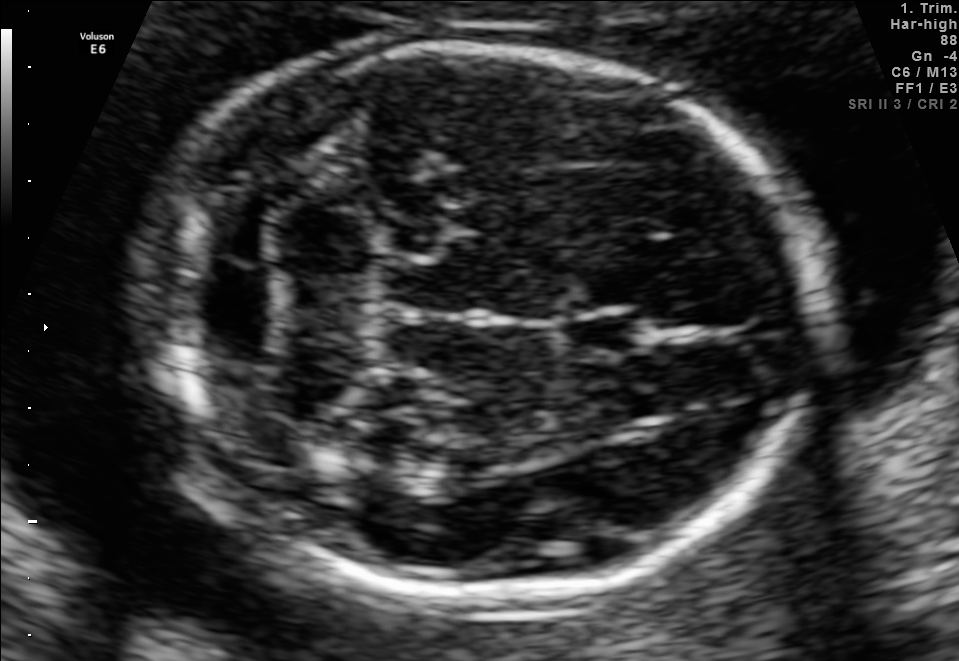
Fetal brain, trans-cerebellum plane. Where is the cavum septum pellucidum?

CSP bounding box: [565,305,650,359]